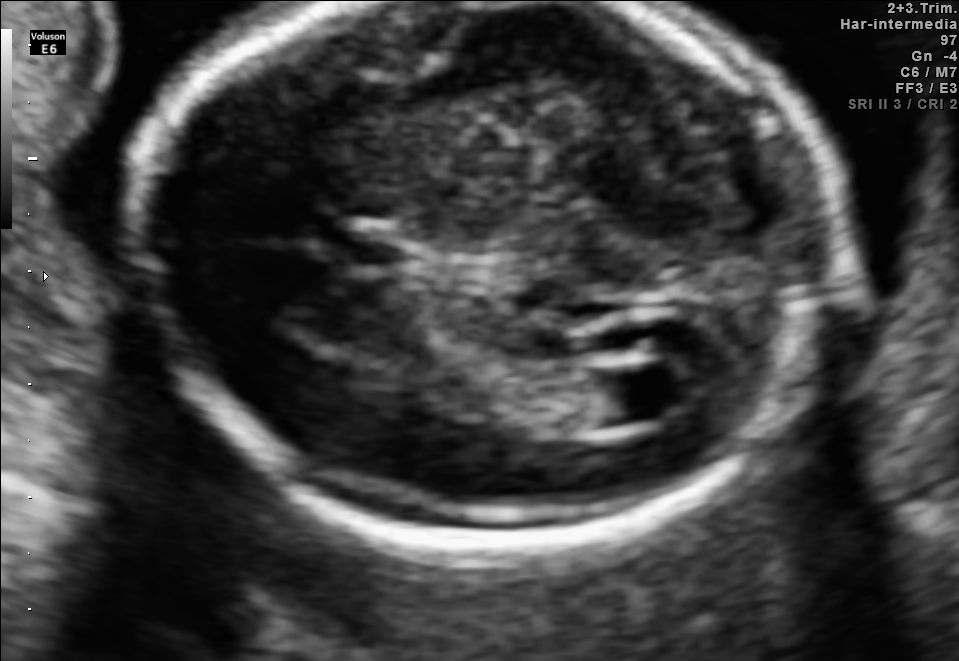
In this fetal brain, trans-ventricular plane, give bounding boxes for the cavum septum pellucidum (CSP) and lateral ventricle (LV), where visible.

CSP: [349,237,407,269]
Lateral ventricle: [582,357,689,429]